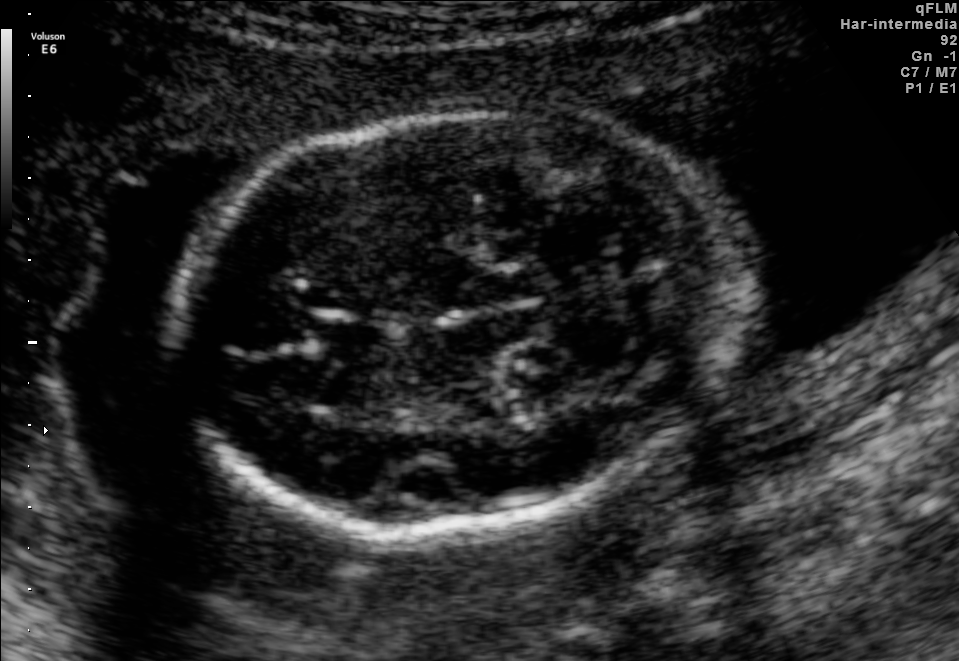
In this fetal brain, trans-cerebellum plane, give the bounding box of the cavum septum pellucidum.

[318,316,393,361]